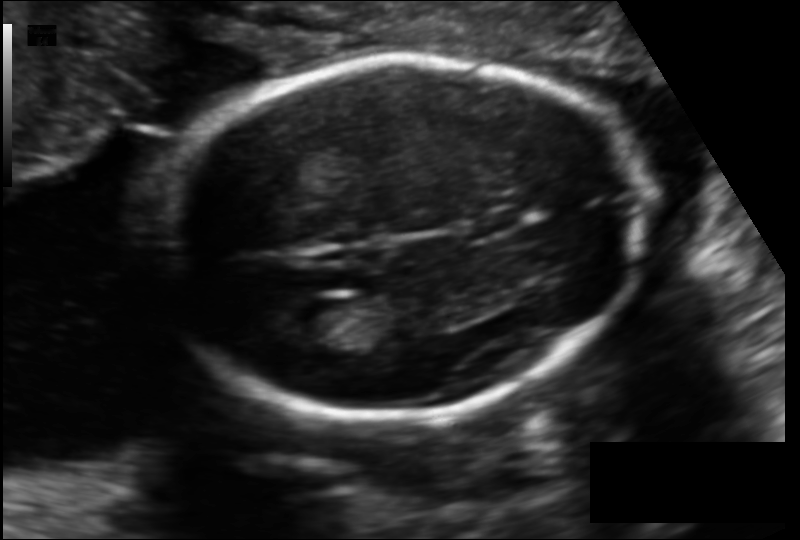
Fetal head ultrasound. Image width: 102.8 mm. Locate the fetal head and, if visible, the cavum septum pellucidum (CSP) and lateral ventricle (LV). Give bounding boxes as [x1,y1,x2,y2].

Head: [161,56,642,417]
CSP: [460,201,527,244]
Lateral ventricle: [279,299,344,342]